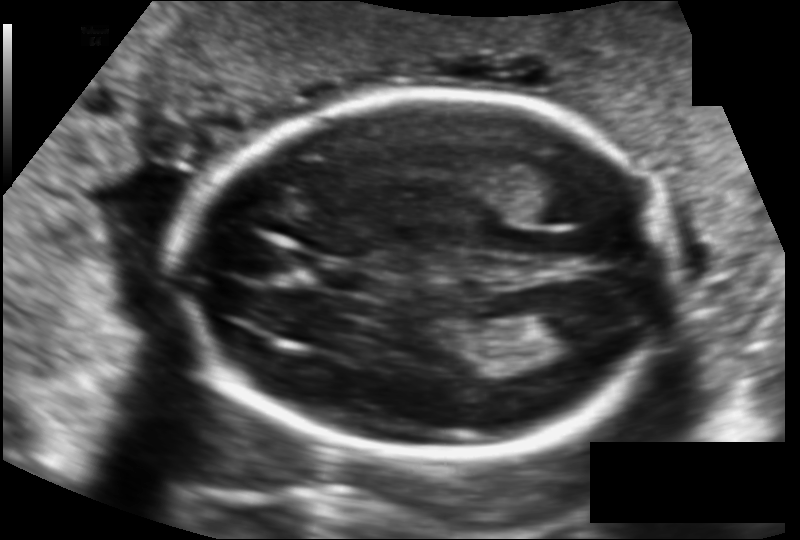
In this fetal head ultrasound, give bounding boxes for the head outline, cavum septum pellucidum (CSP), and lateral ventricle (LV), where visible. Image width: 98.9 mm.

Head: [177,95,673,457]
CSP: [317,259,380,299]
Lateral ventricle: [530,302,604,354]